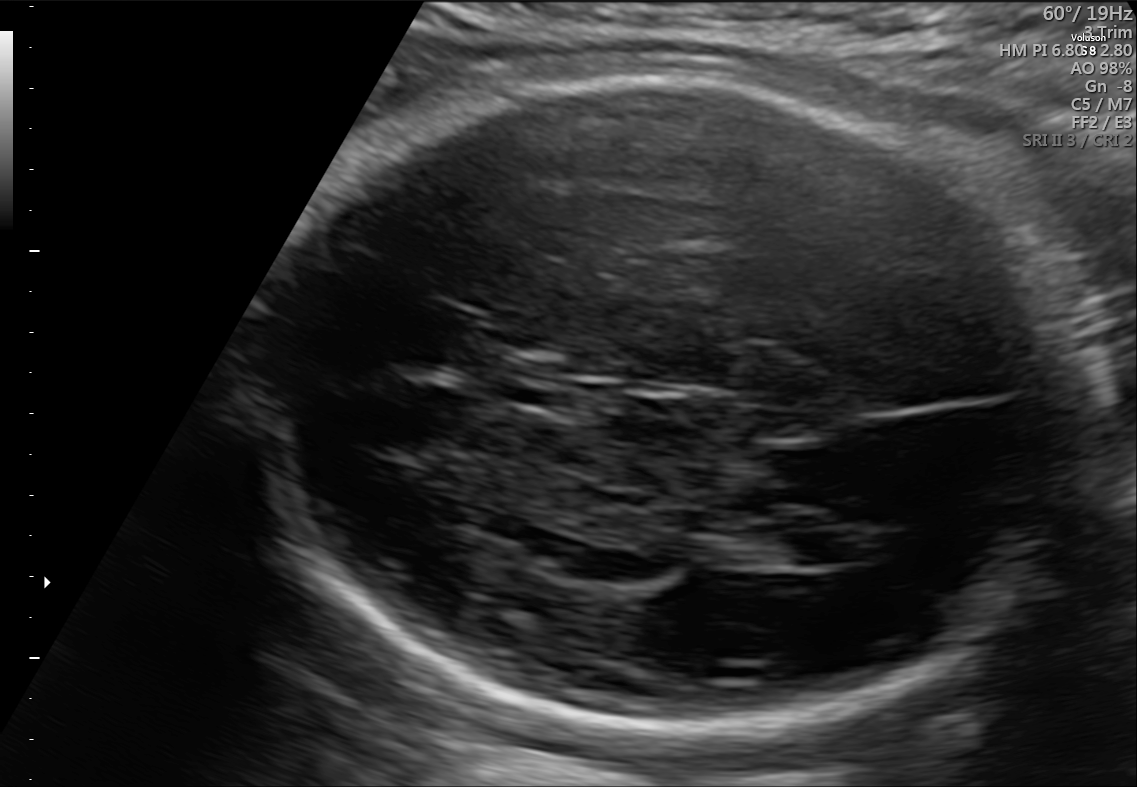
Fetal brain, trans-ventricular plane. Where is the lateral ventricle?

Lateral ventricle bounding box: [783,531,874,565]